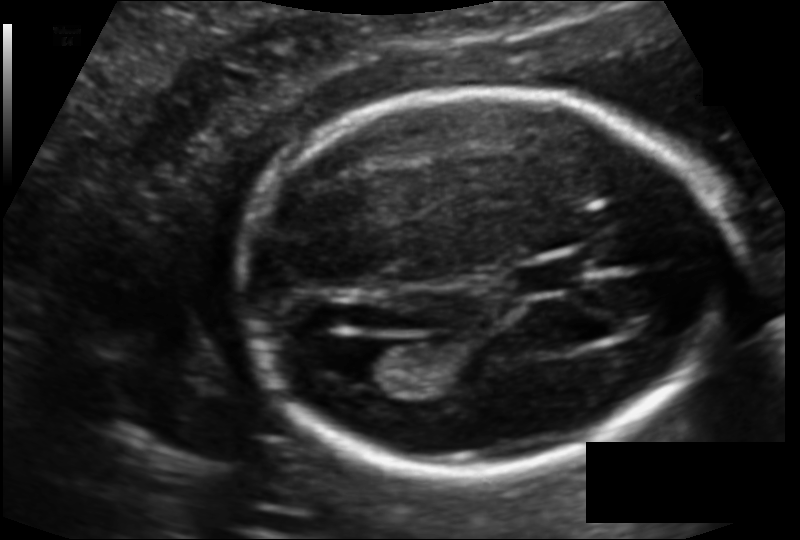
Fetal head ultrasound. Image width: 96.9 mm. Locate the fetal head.

Head: [237,89,722,475]